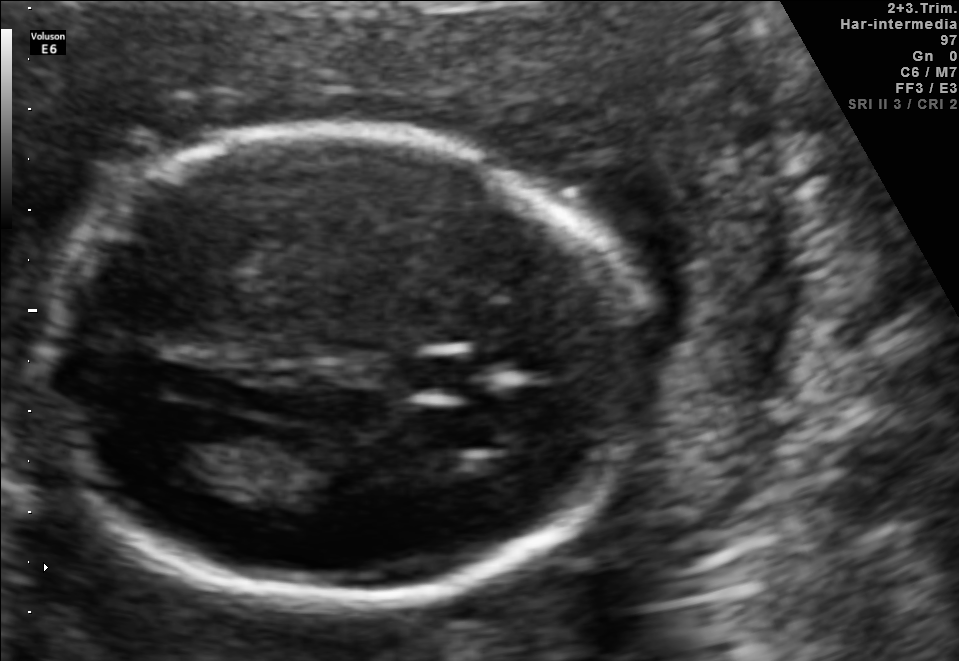
Fetal brain, trans-ventricular plane. Locate the fetal head.

Head: [33,118,662,617]